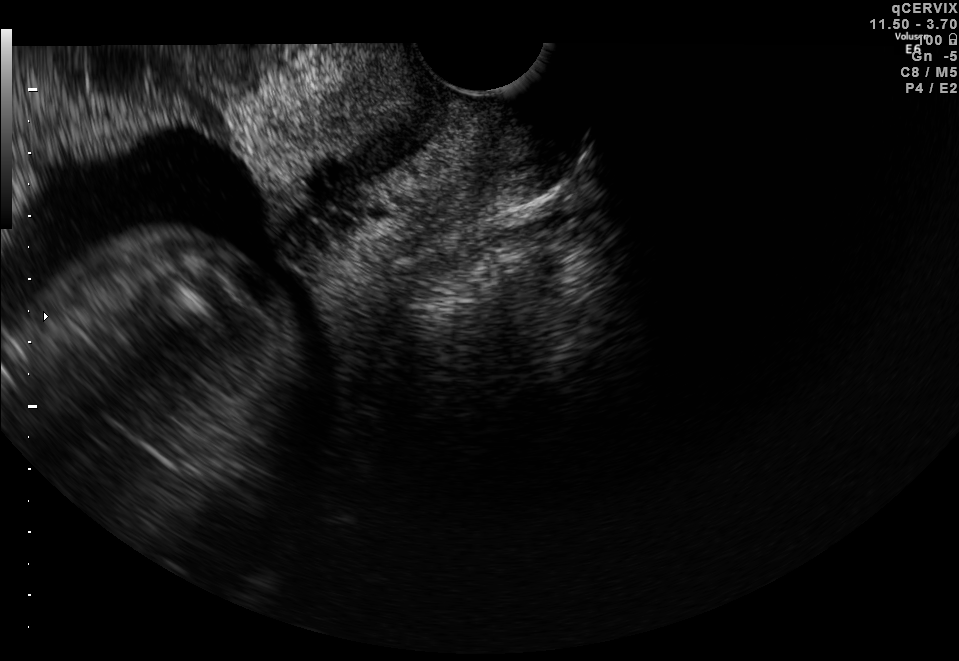
Which standard ultrasound plane is shown: fetal abdomen, fetal brain, fetal femur, fetal thorax, maternal cervix, or other? If it's fetal brain and one of the three standard brain planes (trans-thalamic, trans-cerebellum, trans-ventricular), name which.

Maternal cervix